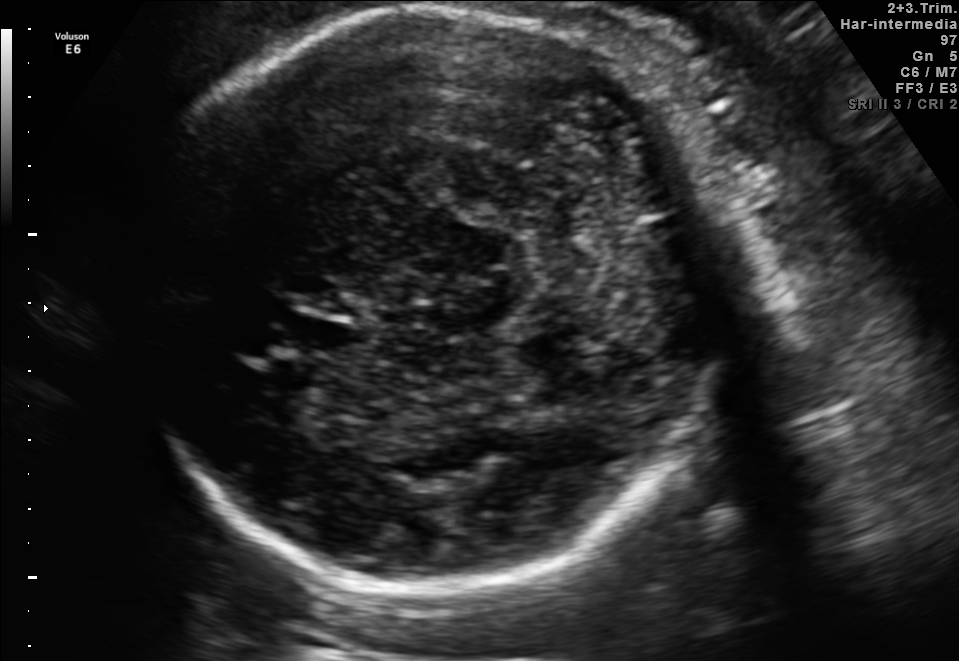
In this fetal brain, trans-cerebellum plane, give the bounding box of the fetal head.

[127,8,744,587]